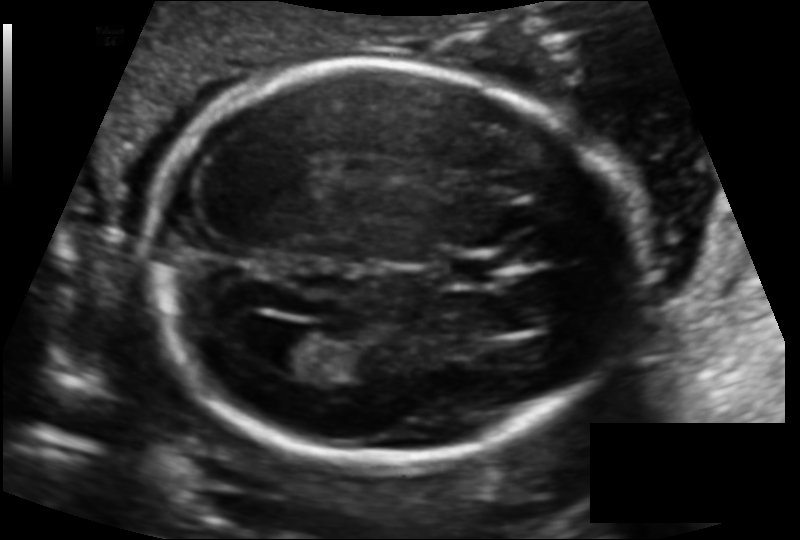
In this fetal head ultrasound, give the bounding box of the fetal head. Image width: 100.1 mm.

[147,63,631,466]